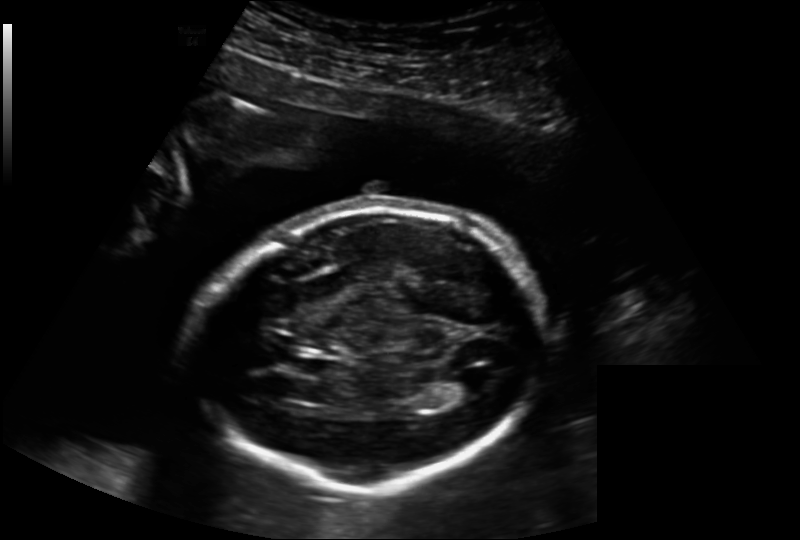
From this fetal ultrasound, estimate the head circumference (image width 161.7 mm).

Head circumference: 204.3 mm.